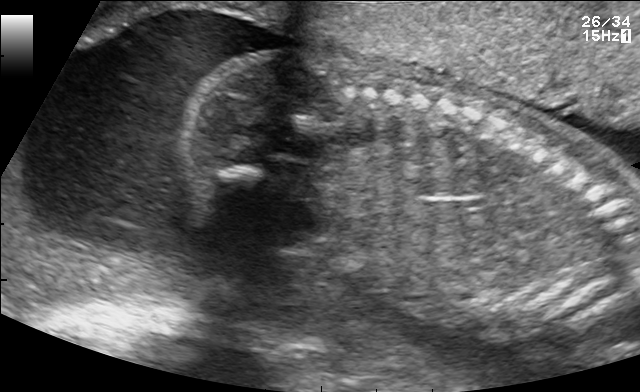
This is a 2D ultrasound frame. Does it show fetal abdomen, fetal brain, fetal femur, fetal thorax, maternal cervix, or other? If it's fetal brain and one of the three standard brain planes (trans-thalamic, trans-cerebellum, trans-ventricular), name which.

Other